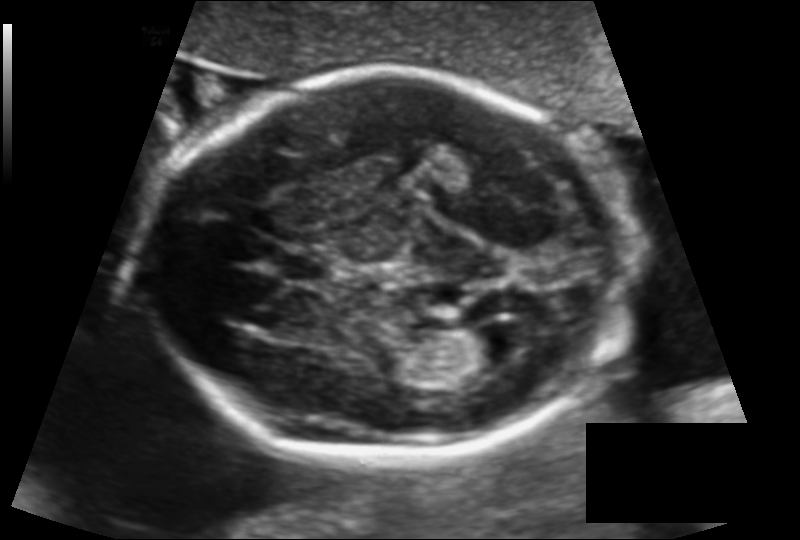
In this fetal head ultrasound, give the bounding box of the cavum septum pellucidum. Image width: 103.5 mm.

[278,248,338,283]